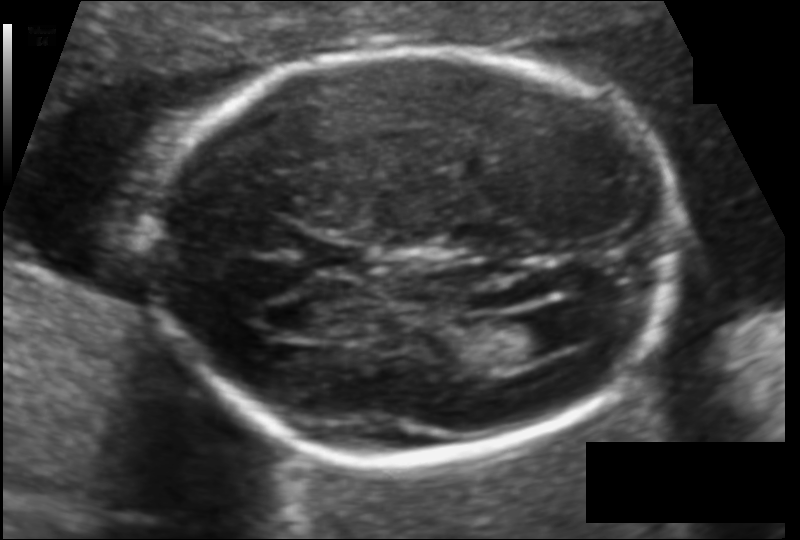
Fetal head ultrasound. Image width: 89.1 mm. Where is the cavum septum pellucidum?

CSP bounding box: [309,239,369,277]